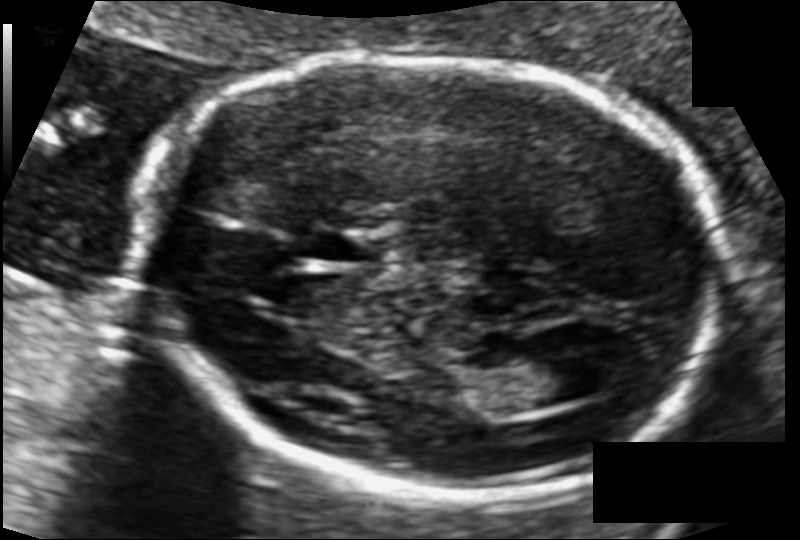
In this fetal head ultrasound, give the bounding box of the cavum septum pellucidum. Image width: 81.0 mm.

[304,226,381,266]